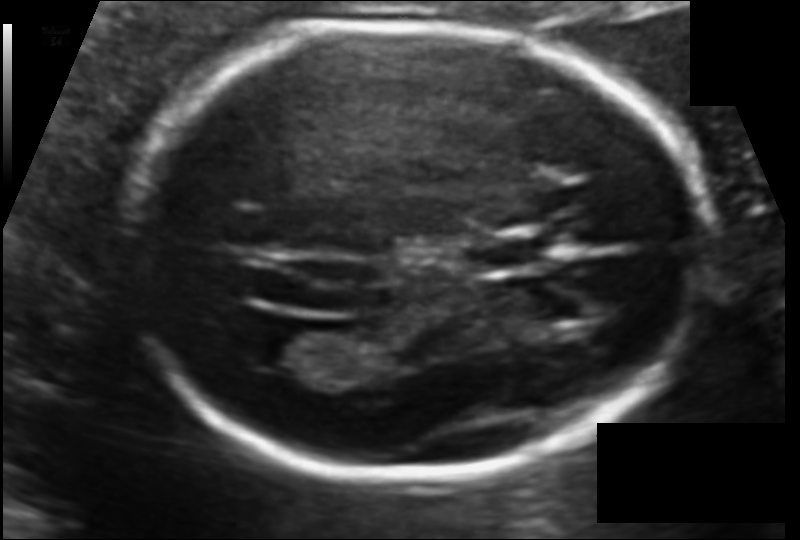
In this fetal head ultrasound, give bounding boxes for the head outline, cavum septum pellucidum (CSP), and lateral ventricle (LV), where visible. Image width: 85.6 mm.

Head: [124,25,706,476]
CSP: [468,224,552,279]
Lateral ventricle: [249,328,325,371]